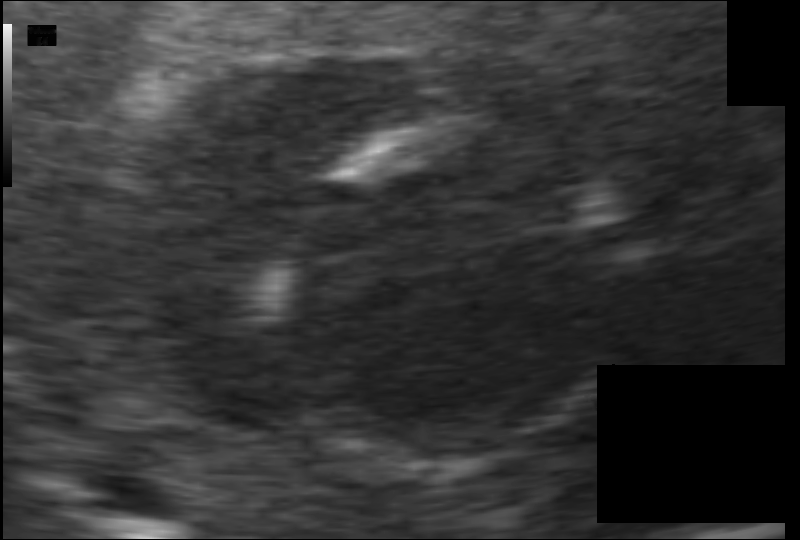
Fetal head ultrasound. Image width: 55.7 mm. Where is the fetal head?

Head bounding box: [274,122,622,471]